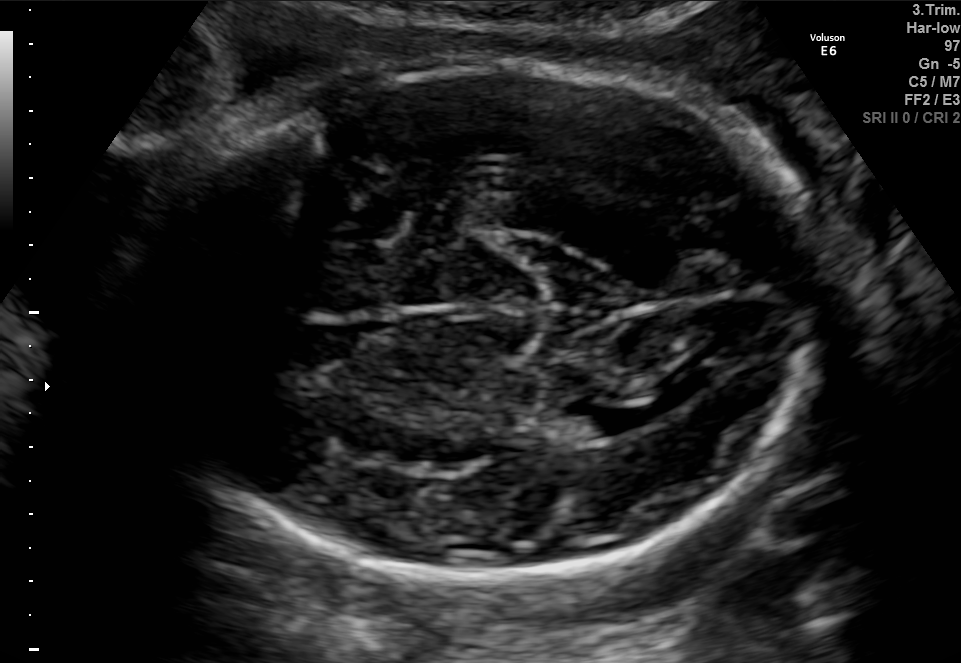
Fetal brain, trans-thalamic plane. Locate the fetal head.

Head: [129,50,846,583]